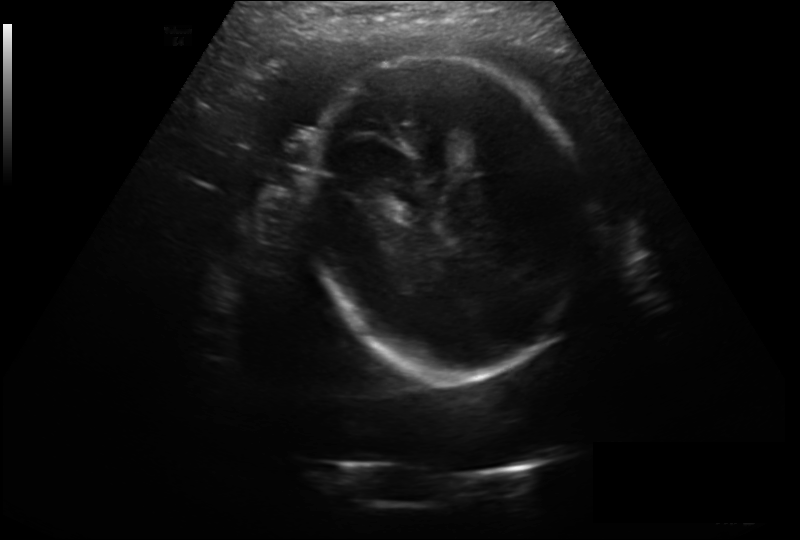
Estimate the fetal head circumference from this 2D ultrasound. Image width: 197.0 mm.

Head circumference: 234.6 mm.